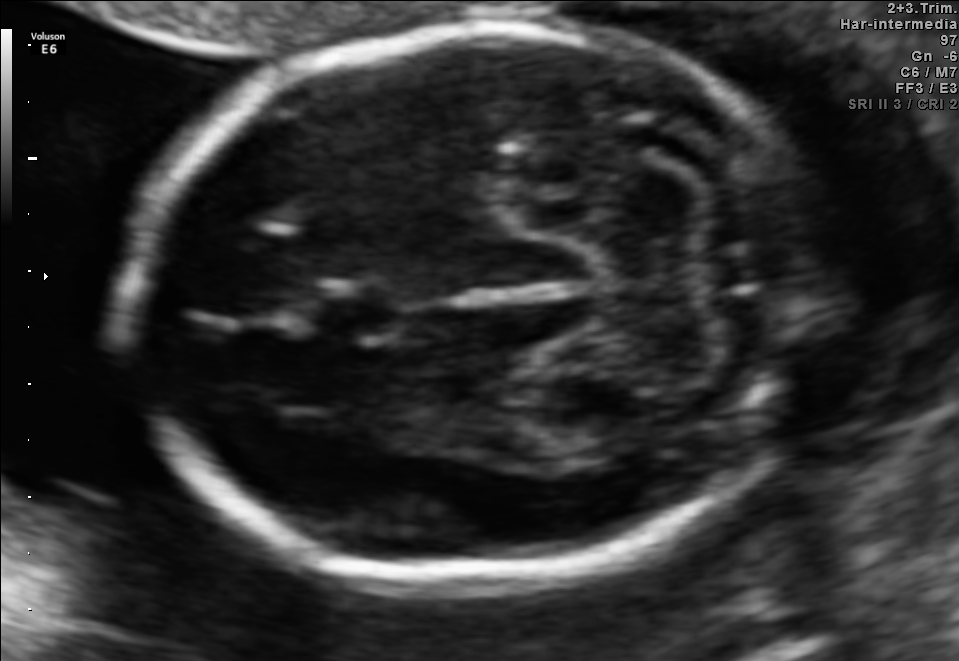
Fetal brain, trans-cerebellum plane. Locate the fetal head and, if visible, the cavum septum pellucidum (CSP) and lateral ventricle (LV). Give bounding boxes as [x1,y1,x2,y2].

Head: [124,20,817,583]
CSP: [308,281,404,347]